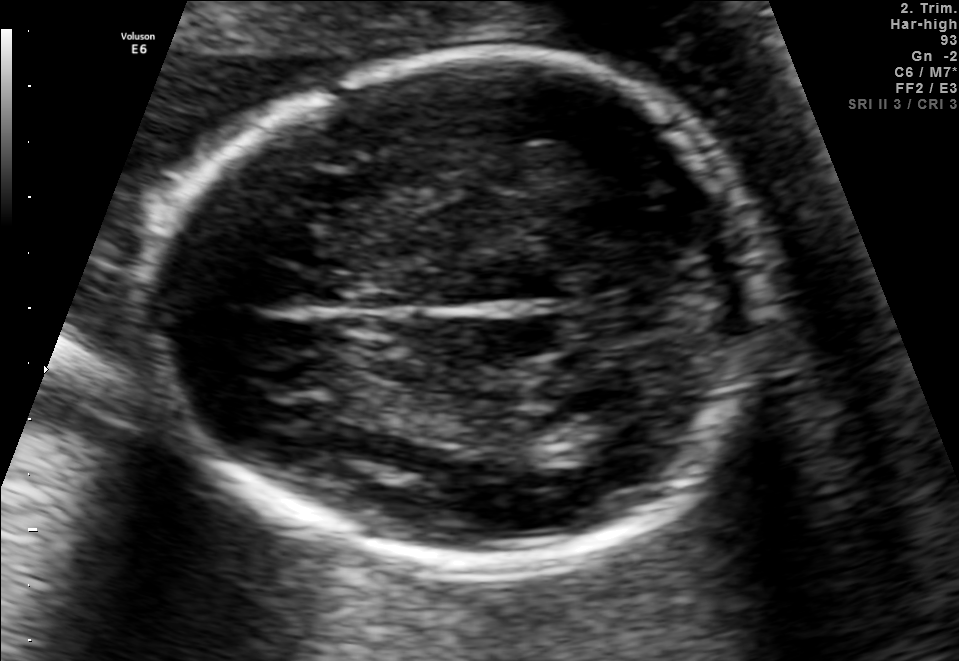
In this fetal brain, trans-thalamic plane, give bounding boxes for the head outline, cavum septum pellucidum (CSP), and lateral ventricle (LV), where visible.

Head: [153,57,768,570]